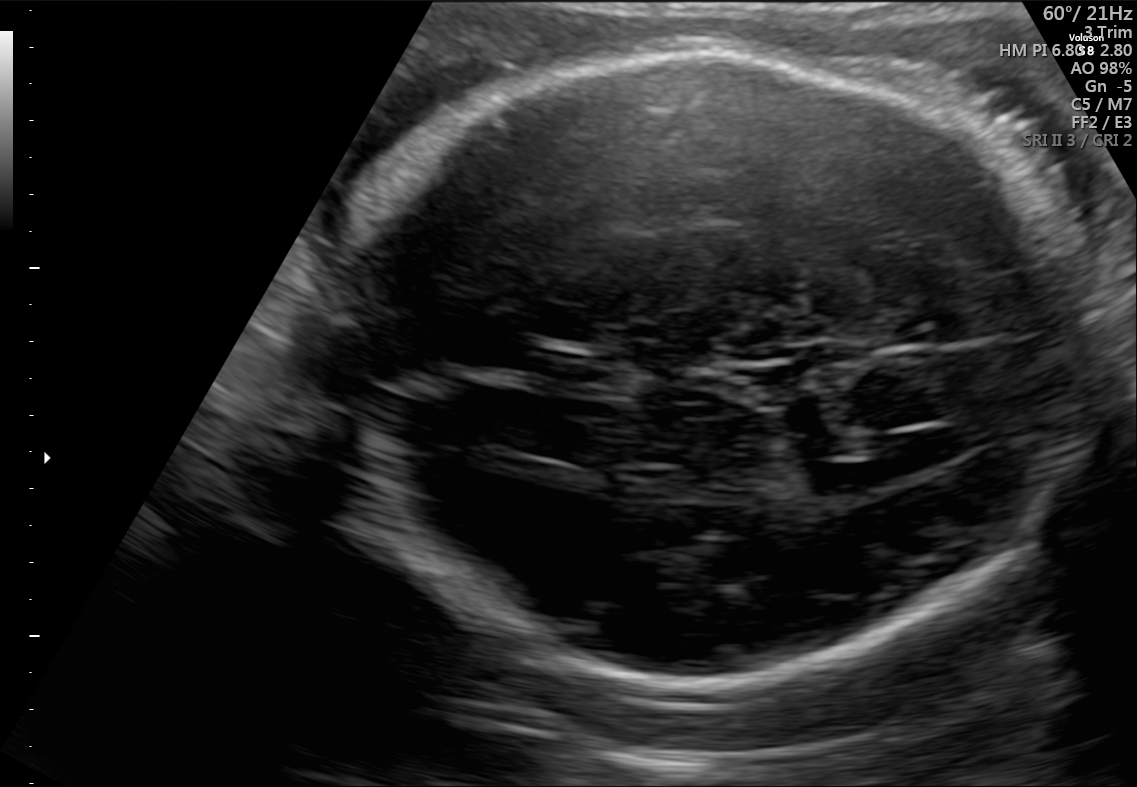
Fetal brain, trans-ventricular plane. Locate the fetal head and, if visible, the cavum septum pellucidum (CSP) and lateral ventricle (LV). Give bounding boxes as [x1,y1,x2,y2].

Head: [315,39,1118,700]